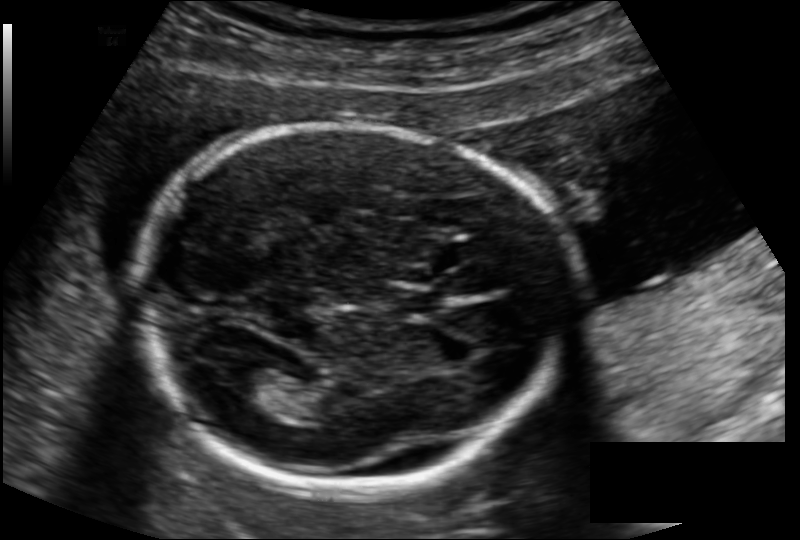
Fetal head ultrasound. Image width: 107.6 mm. Locate the fetal head and, if visible, the cavum septum pellucidum (CSP) and lateral ventricle (LV). Give bounding boxes as [x1,y1,x2,y2].

Head: [141,122,562,492]
CSP: [385,284,441,316]
Lateral ventricle: [226,356,281,404]